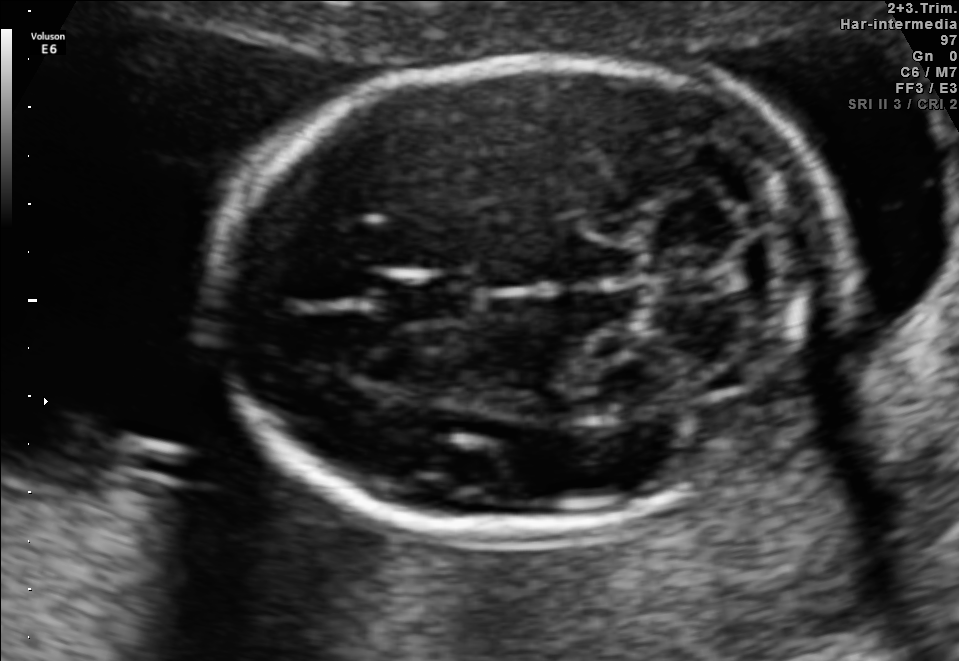
Classify this ultrasound image as one of these — fetal abdomen, fetal brain, fetal femur, fetal thorax, maternal cervix, or other. If it's fetal brain and one of the three standard brain planes (trans-thalamic, trans-cerebellum, trans-ventricular), name which.

Fetal brain (trans-cerebellum plane)